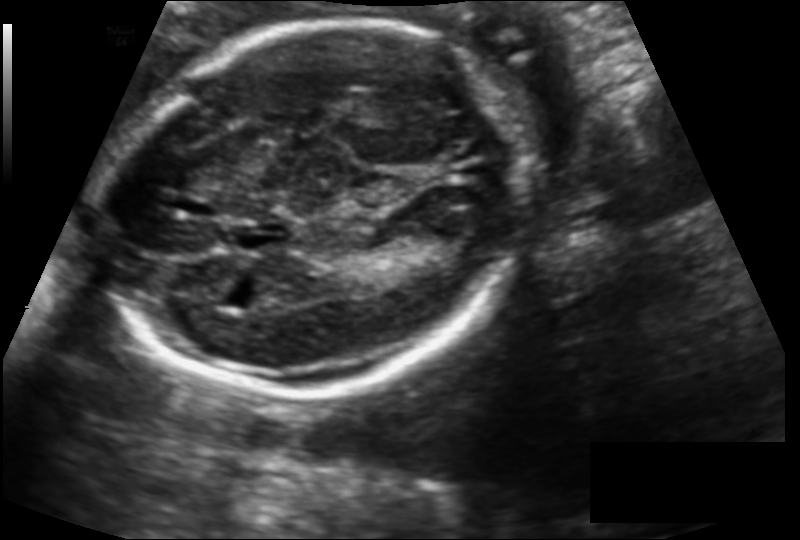
In this fetal head ultrasound, give bounding boxes for the head outline, cavum septum pellucidum (CSP), and lateral ventricle (LV), where visible. Image width: 106.3 mm.

Head: [100,20,535,392]